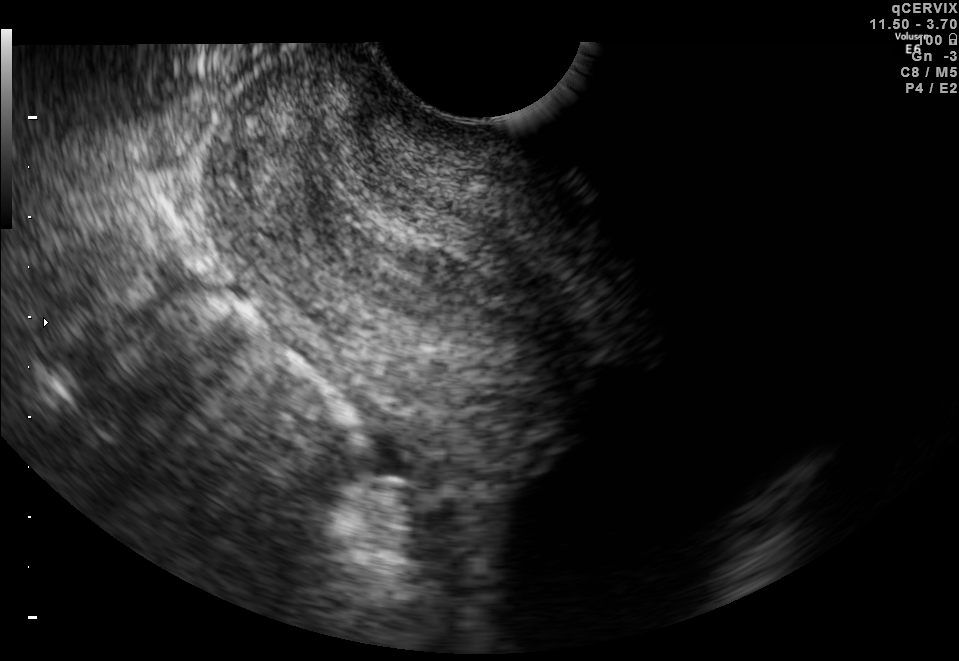
This is a 2D ultrasound frame. Does it show fetal abdomen, fetal brain, fetal femur, fetal thorax, maternal cervix, or other? If it's fetal brain and one of the three standard brain planes (trans-thalamic, trans-cerebellum, trans-ventricular), name which.

Maternal cervix